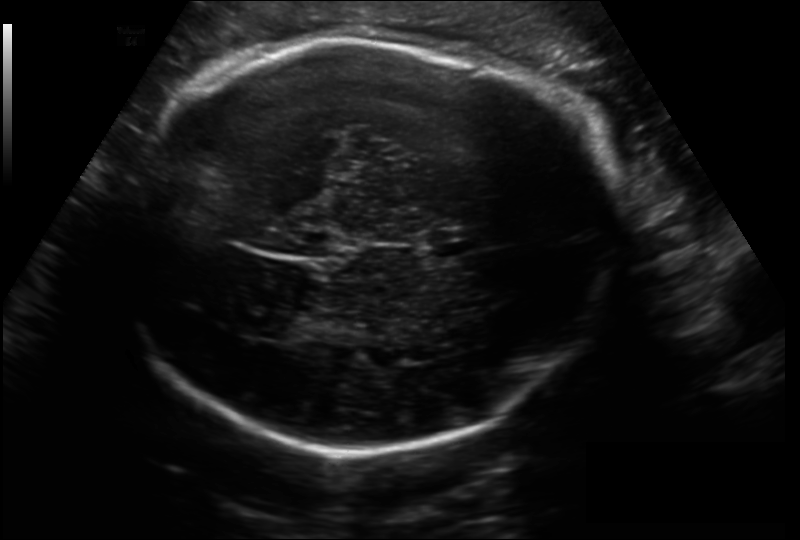
Fetal head ultrasound. Image width: 164.9 mm. Locate the cavum septum pellucidum.

CSP: [427,225,480,259]